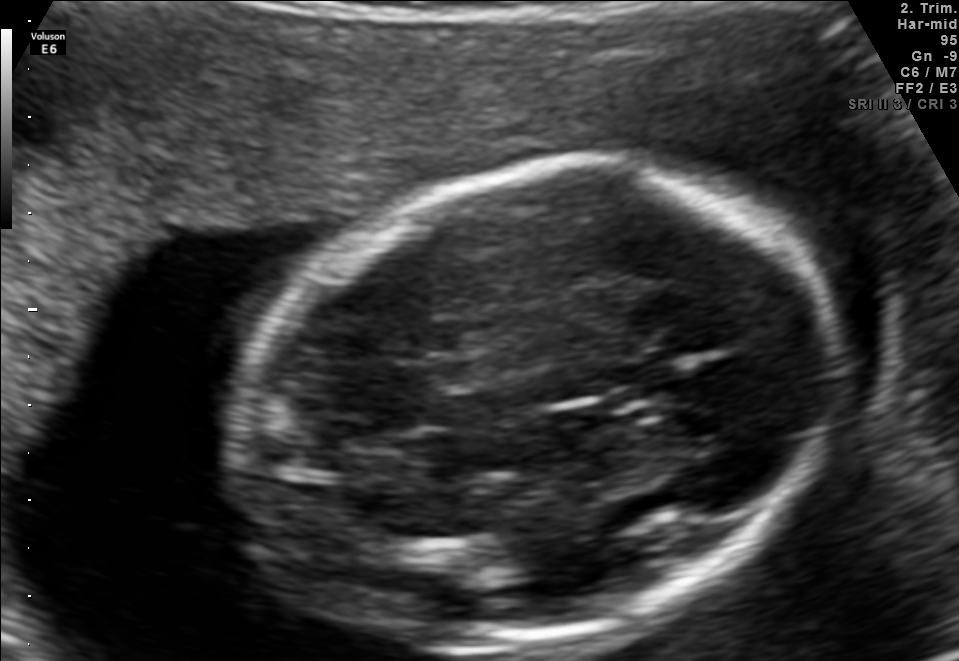
In this fetal brain, trans-thalamic plane, give bounding boxes for the head outline, cavum septum pellucidum (CSP), and lateral ventricle (LV), where visible.

Head: [232,155,839,654]